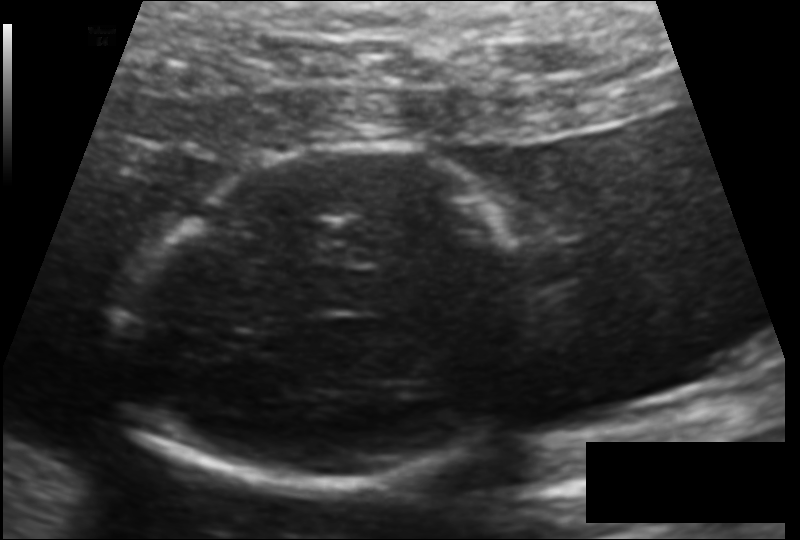
Fetal head ultrasound. Image width: 99.4 mm. Locate the fetal head.

Head: [126,148,527,490]